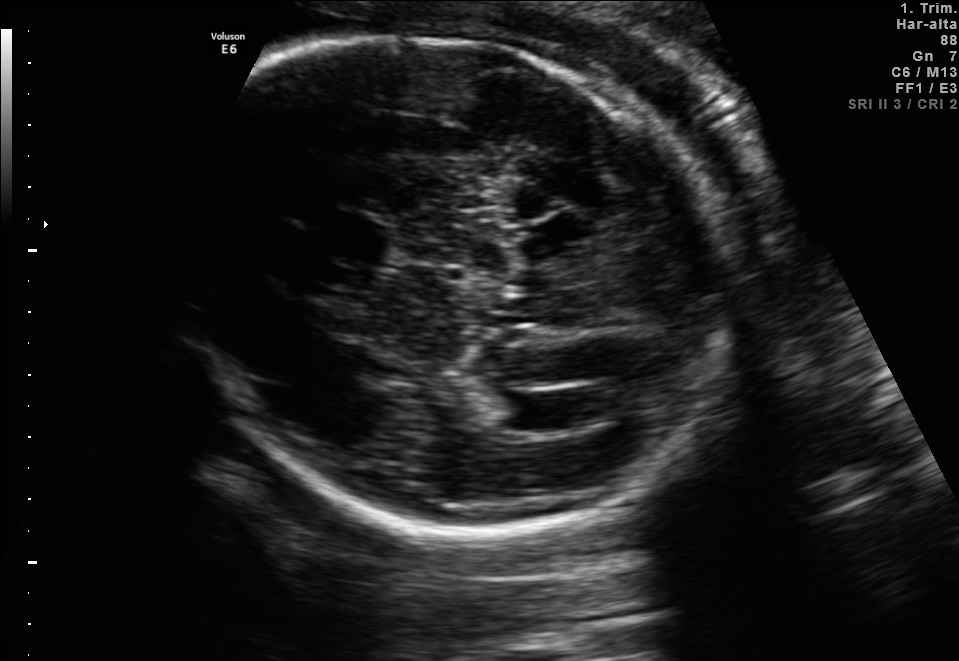
Fetal brain, trans-ventricular plane. Locate the lateral ventricle.

Lateral ventricle: [503,394,568,430]